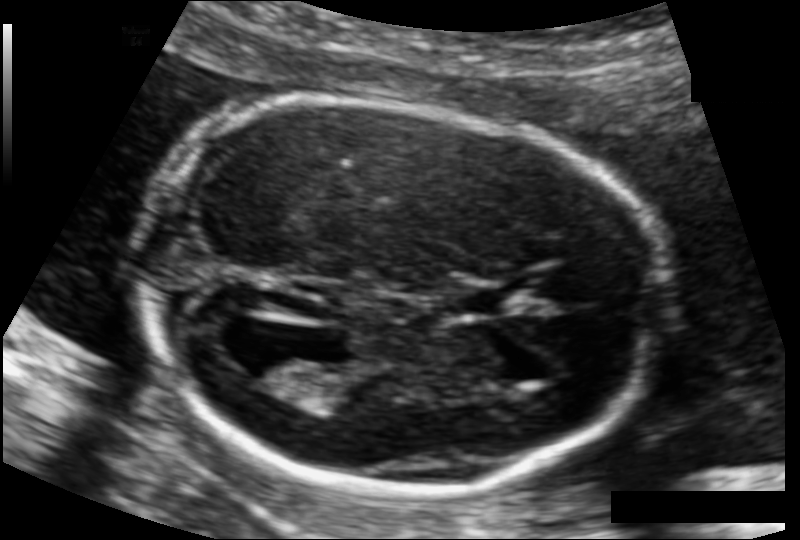
Fetal head ultrasound. Image width: 85.7 mm. Locate the fetal head and, if visible, the cavum septum pellucidum (CSP) and lateral ventricle (LV). Give bounding boxes as [x1,y1,x2,y2].

Head: [143,98,657,491]
CSP: [455,287,512,313]
Lateral ventricle: [226,337,308,402]